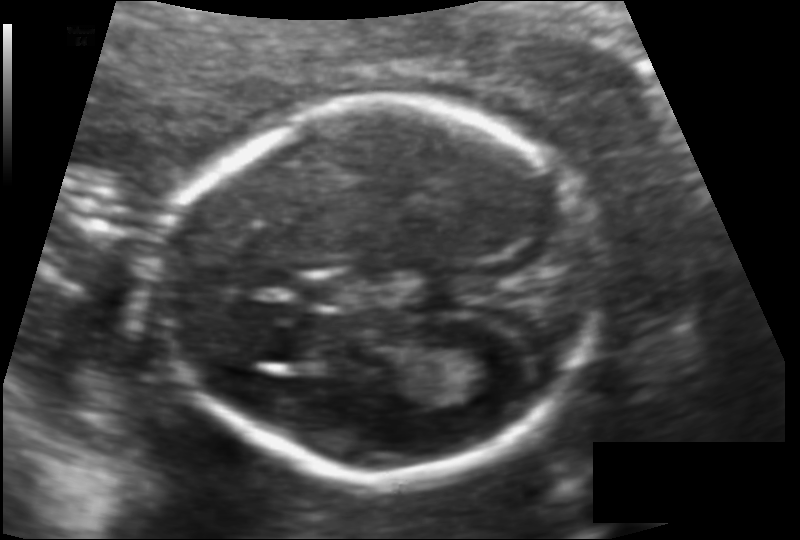
Fetal head ultrasound. Image width: 90.5 mm. Where is the fetal head?

Head bounding box: [160,105,600,478]